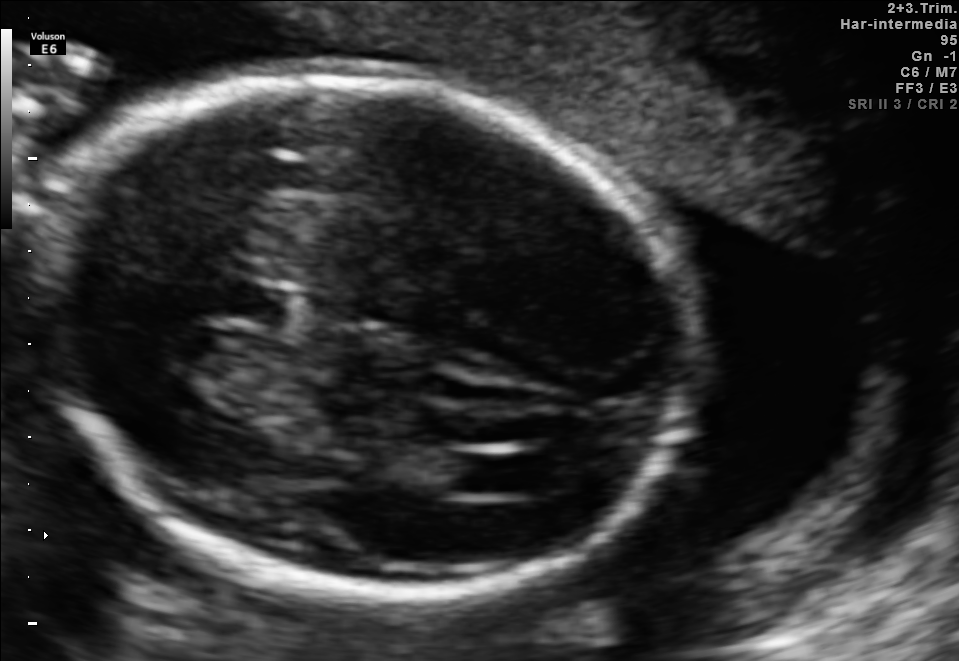
Fetal brain, trans-ventricular plane. Where is the cavum septum pellucidum?

CSP bounding box: [212,278,289,329]